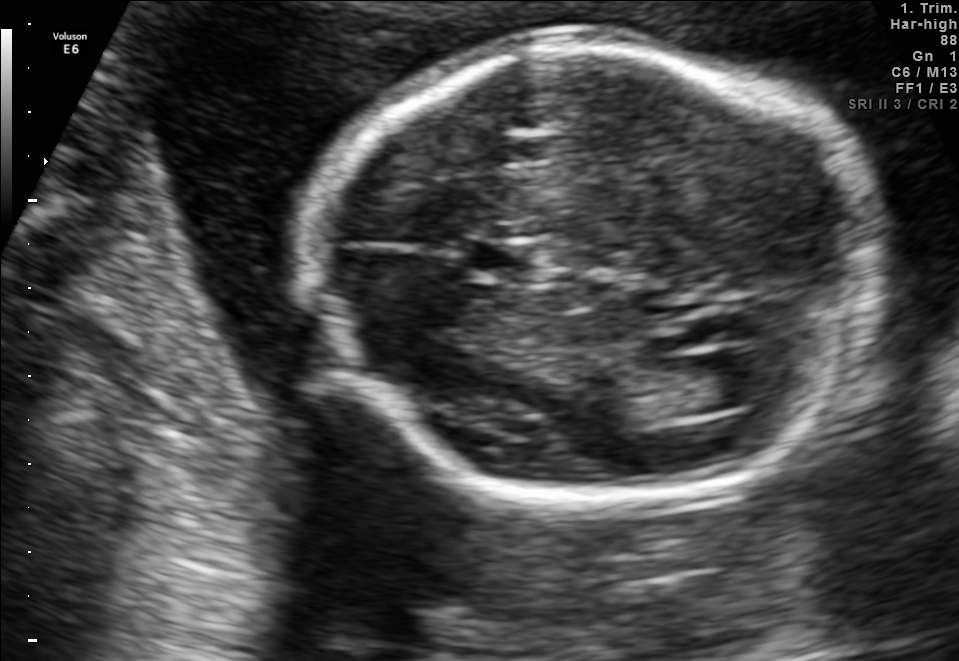
In this fetal brain, trans-ventricular plane, give the bounding box of the fetal head.

[298,35,897,514]